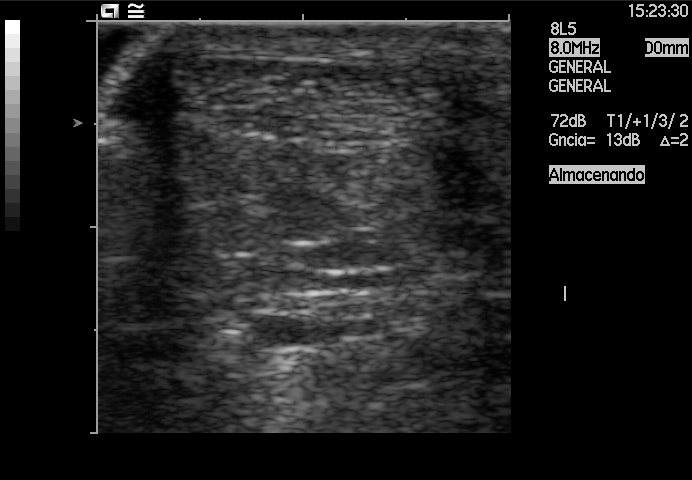
Classify this ultrasound image as one of these — fetal abdomen, fetal brain, fetal femur, fetal thorax, maternal cervix, or other. If it's fetal brain and one of the three standard brain planes (trans-thalamic, trans-cerebellum, trans-ventricular), name which.

Other